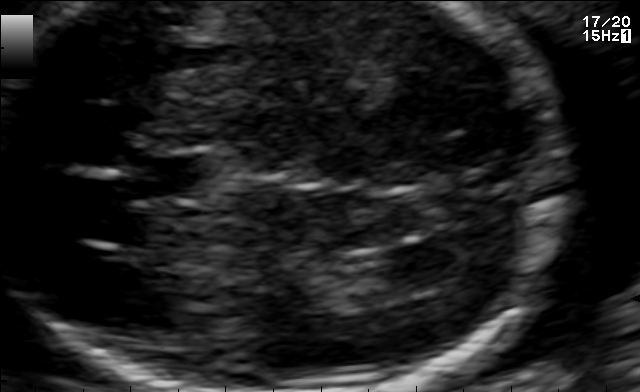
In this fetal brain, trans-ventricular plane, give the bounding box of the lateral ventricle.

[374,231,477,298]